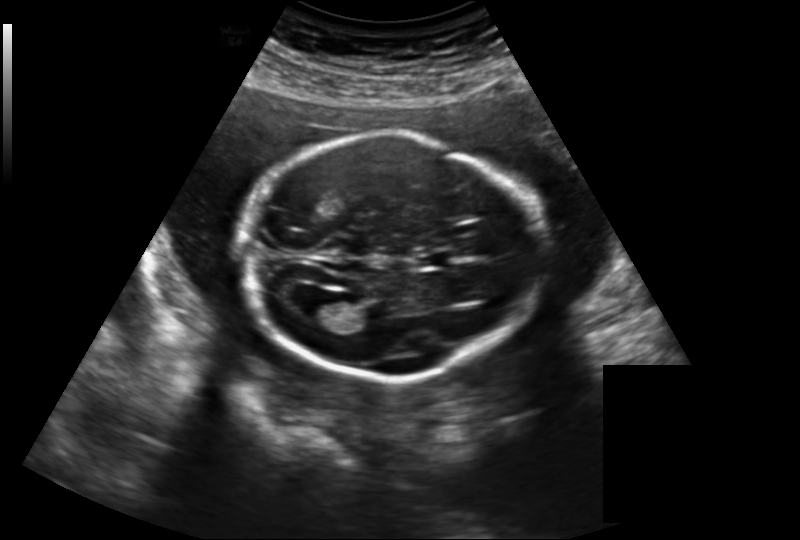
From this fetal ultrasound, estimate the head circumference (image width 175.2 mm).

Head circumference: 195.9 mm.